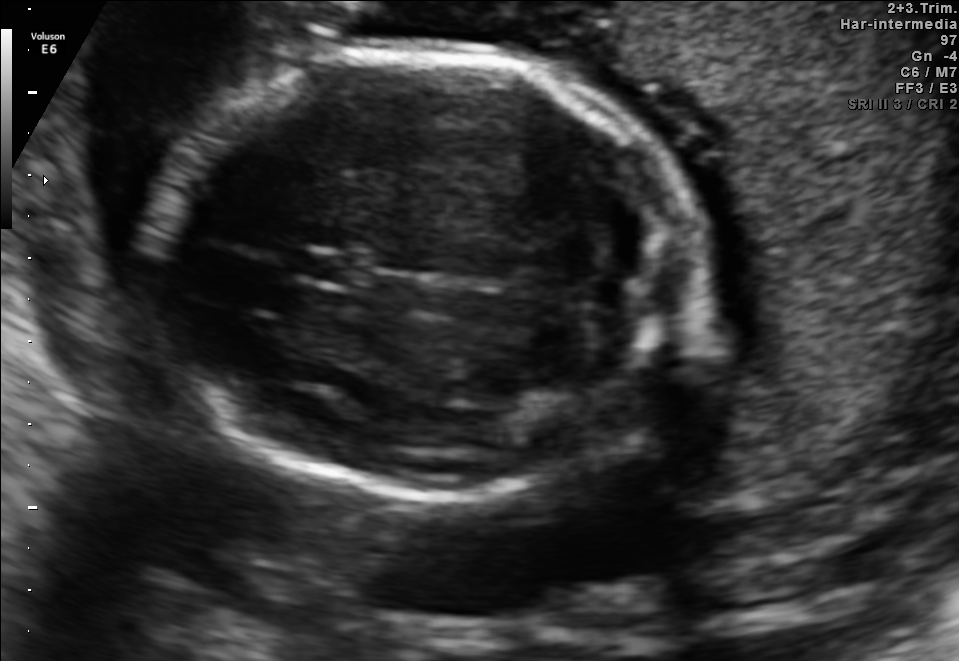
In this fetal brain, trans-cerebellum plane, give the bounding box of the cavum septum pellucidum.

[288,243,366,291]